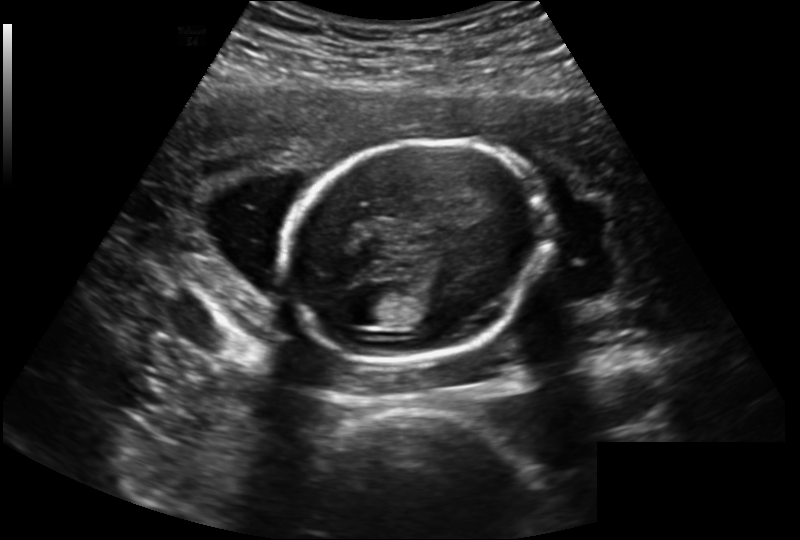
Fetal head ultrasound. Image width: 161.7 mm. Locate the lateral ventricle.

Lateral ventricle: [332,291,385,327]